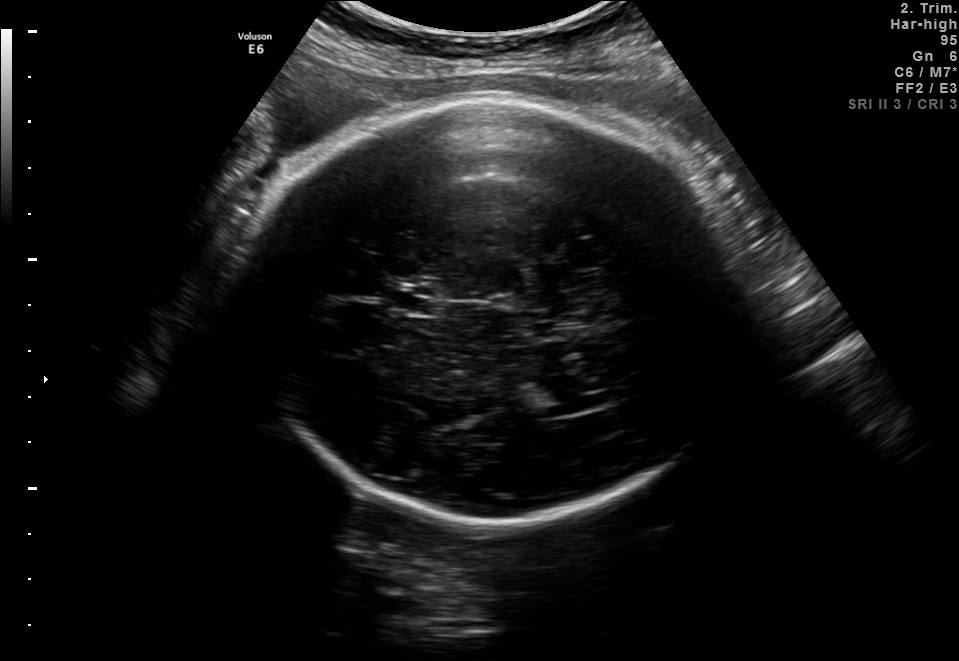
In this fetal brain, trans-ventricular plane, give the bounding box of the lateral ventricle.

[527,373,595,419]